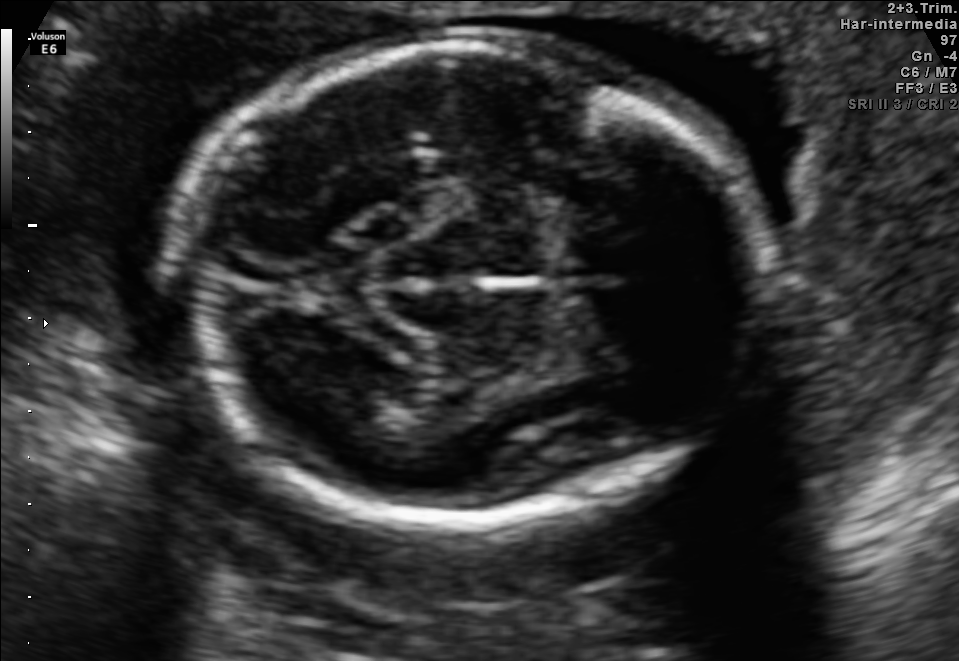
This is a 2D ultrasound frame. Does it show fetal abdomen, fetal brain, fetal femur, fetal thorax, maternal cervix, or other? If it's fetal brain and one of the three standard brain planes (trans-thalamic, trans-cerebellum, trans-ventricular), name which.

Fetal brain (trans-thalamic plane)